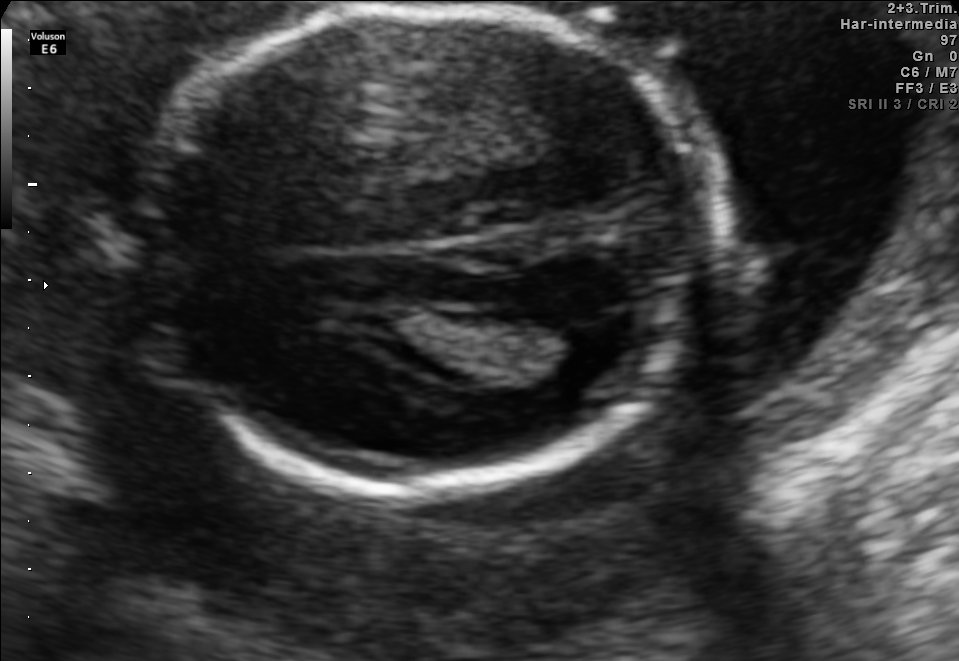
Classify this ultrasound image as one of these — fetal abdomen, fetal brain, fetal femur, fetal thorax, maternal cervix, or other. If it's fetal brain and one of the three standard brain planes (trans-thalamic, trans-cerebellum, trans-ventricular), name which.

Fetal brain (trans-thalamic plane)